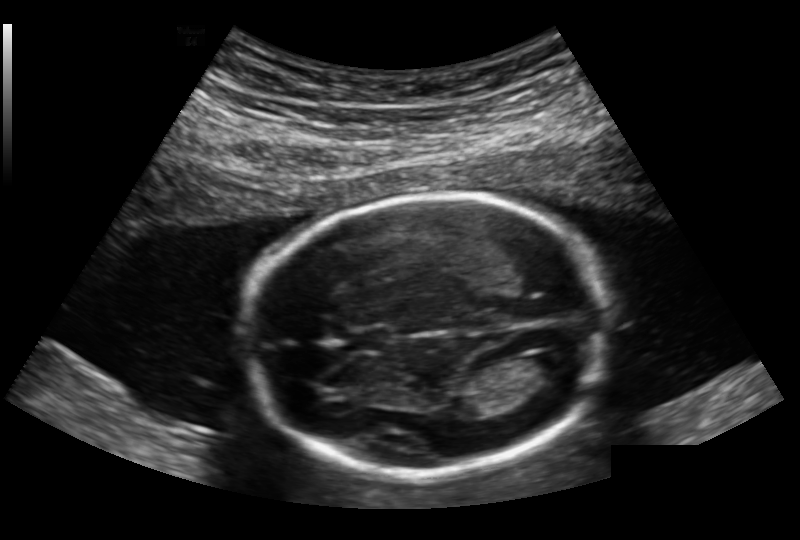
Fetal head ultrasound. Image width: 134.4 mm. Locate the fetal head.

Head: [246,195,606,474]